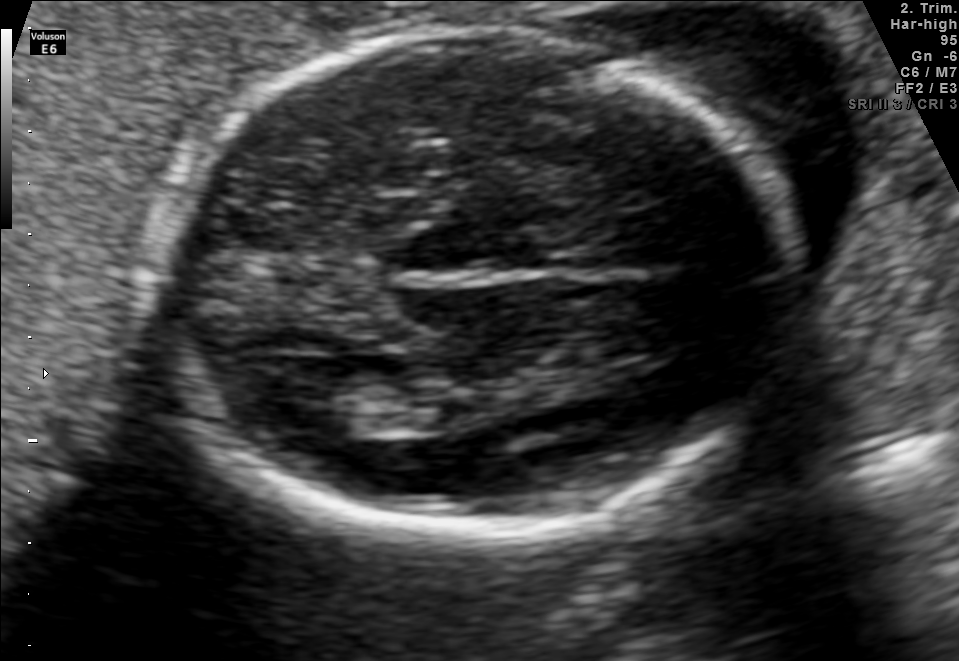
Fetal brain, trans-thalamic plane. Locate the fetal head.

Head: [157,32,802,531]